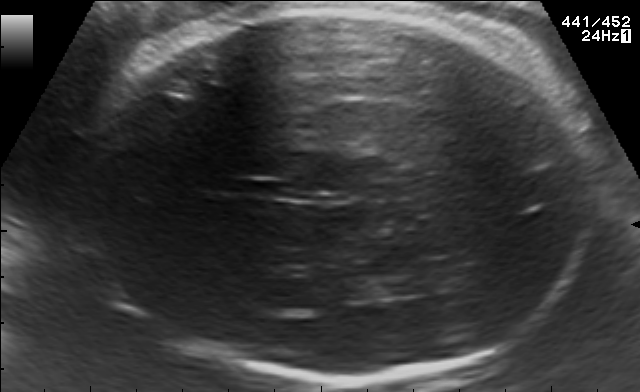
Fetal brain, trans-thalamic plane. Locate the fetal head and, if visible, the cavum septum pellucidum (CSP) and lateral ventricle (LV). Give bounding boxes as [x1,y1,x2,y2].

Head: [72,7,591,377]